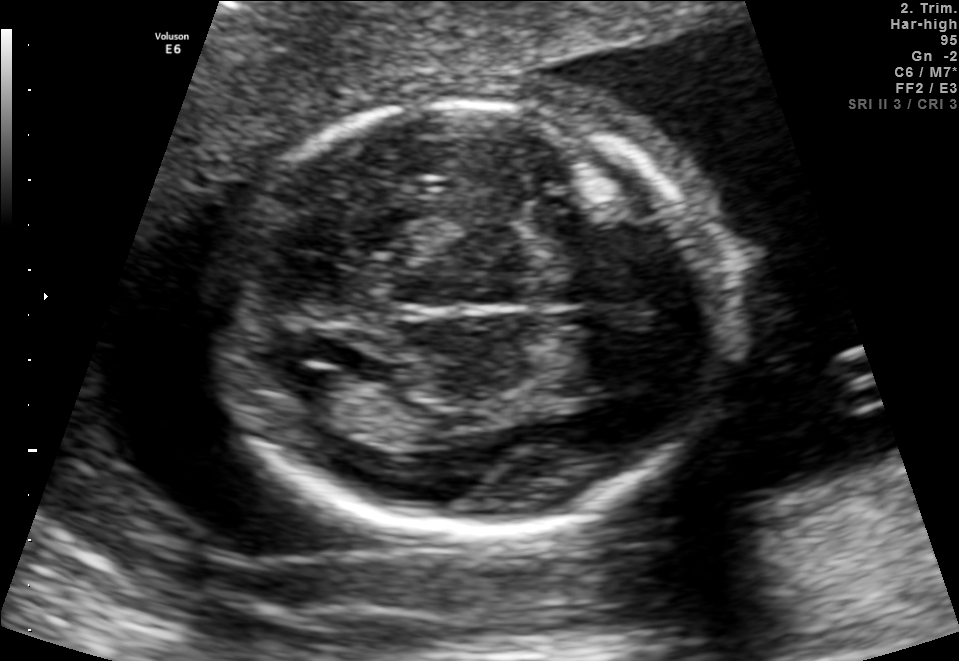
Identify the standard plane in this ultrasound image: fetal abdomen, fetal brain, fetal femur, fetal thorax, maternal cervix, or other. If it's fetal brain and one of the three standard brain planes (trans-thalamic, trans-cerebellum, trans-ventricular), name which.

Fetal brain (trans-ventricular plane)